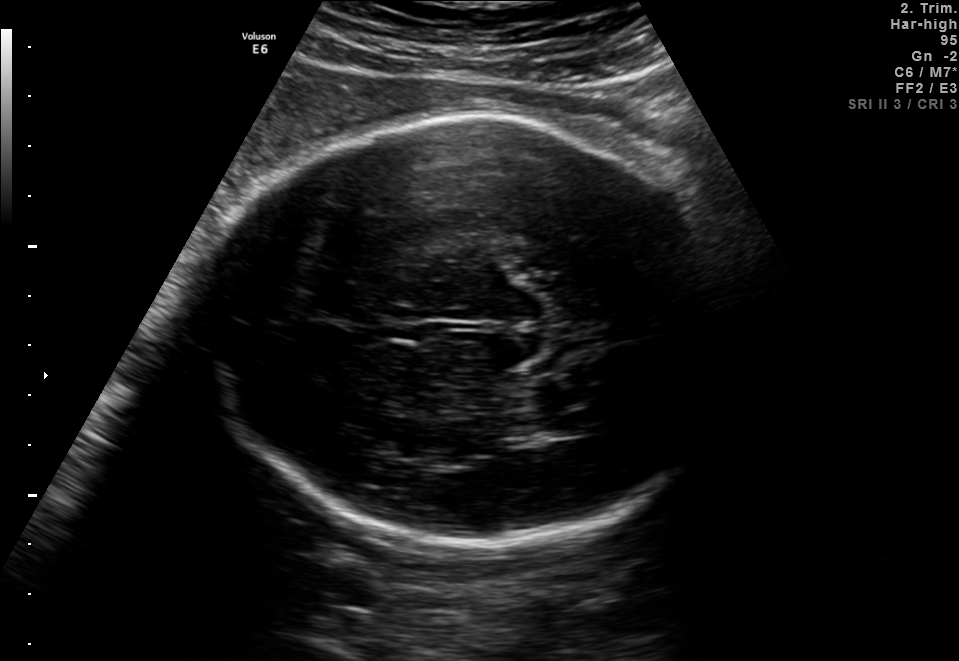
In this fetal brain, trans-thalamic plane, give the bounding box of the fetal head.

[203,115,738,546]